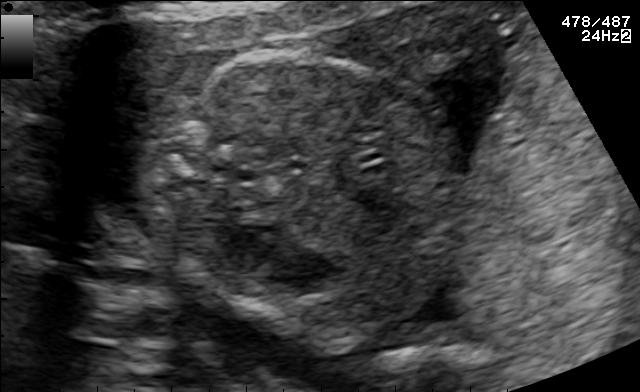
Which standard ultrasound plane is shown: fetal abdomen, fetal brain, fetal femur, fetal thorax, maternal cervix, or other? If it's fetal brain and one of the three standard brain planes (trans-thalamic, trans-cerebellum, trans-ventricular), name which.

Fetal abdomen